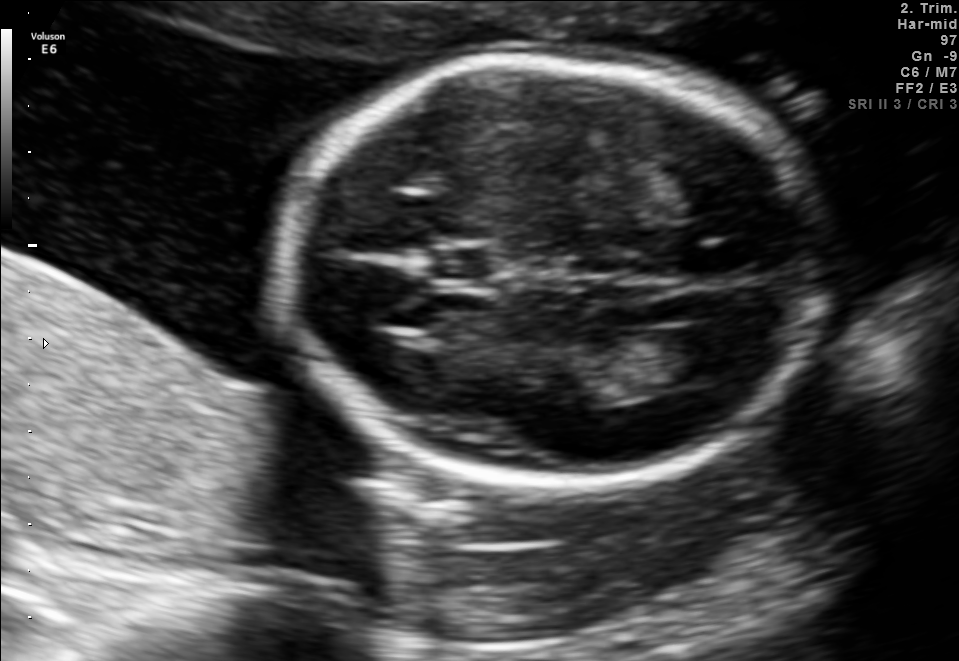
In this fetal brain, trans-ventricular plane, give the bounding box of the cavum septum pellucidum.

[434,250,488,277]